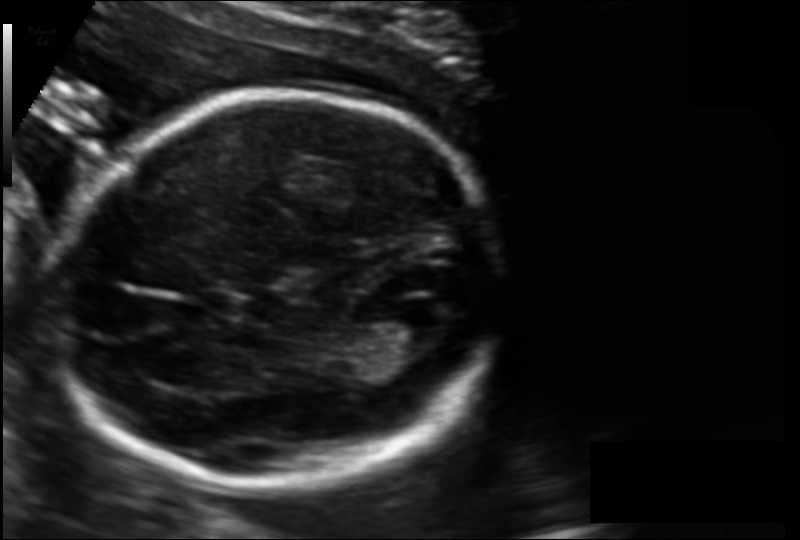
In this fetal head ultrasound, give bounding boxes for the head outline, cavum septum pellucidum (CSP), and lateral ventricle (LV), where visible. Image width: 102.4 mm.

Head: [60,91,498,488]
Lateral ventricle: [375,290,453,359]